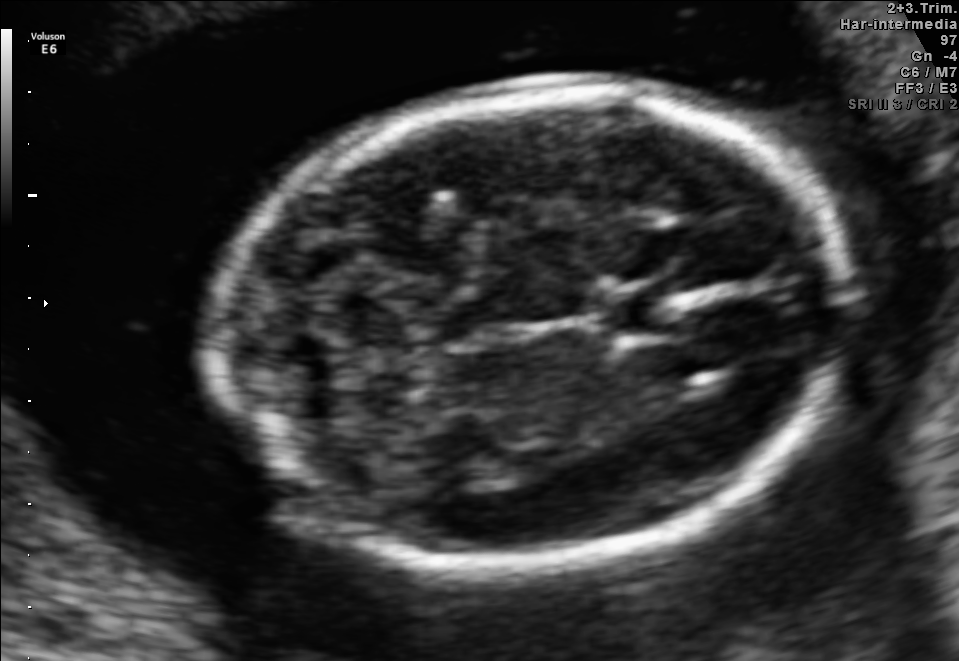
Fetal brain, trans-cerebellum plane. Locate the cavum septum pellucidum.

CSP: [596,281,682,344]